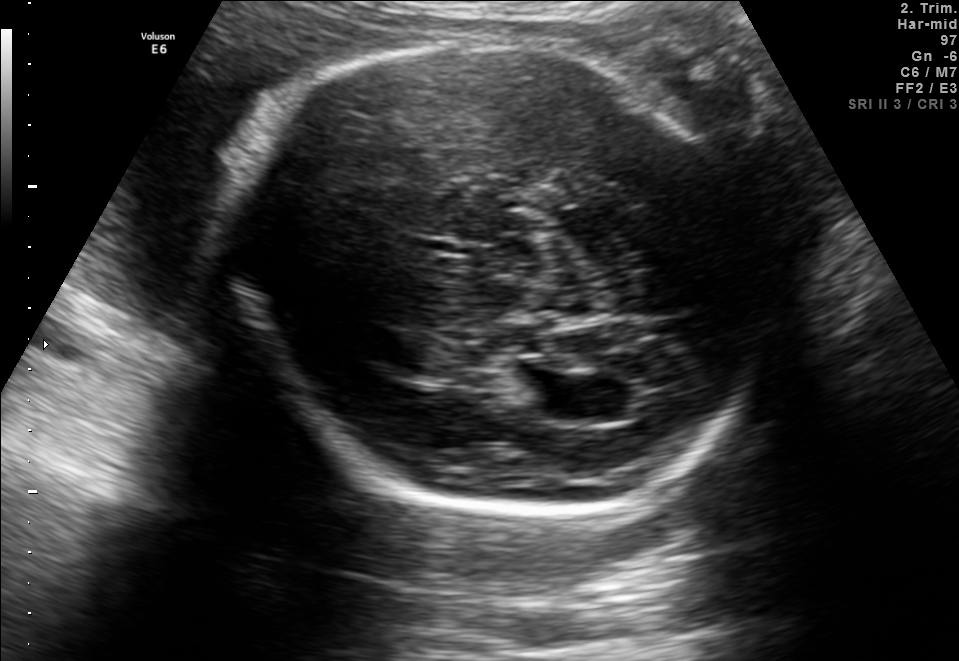
Fetal brain, trans-ventricular plane. Locate the lateral ventricle.

Lateral ventricle: [511,370,587,422]